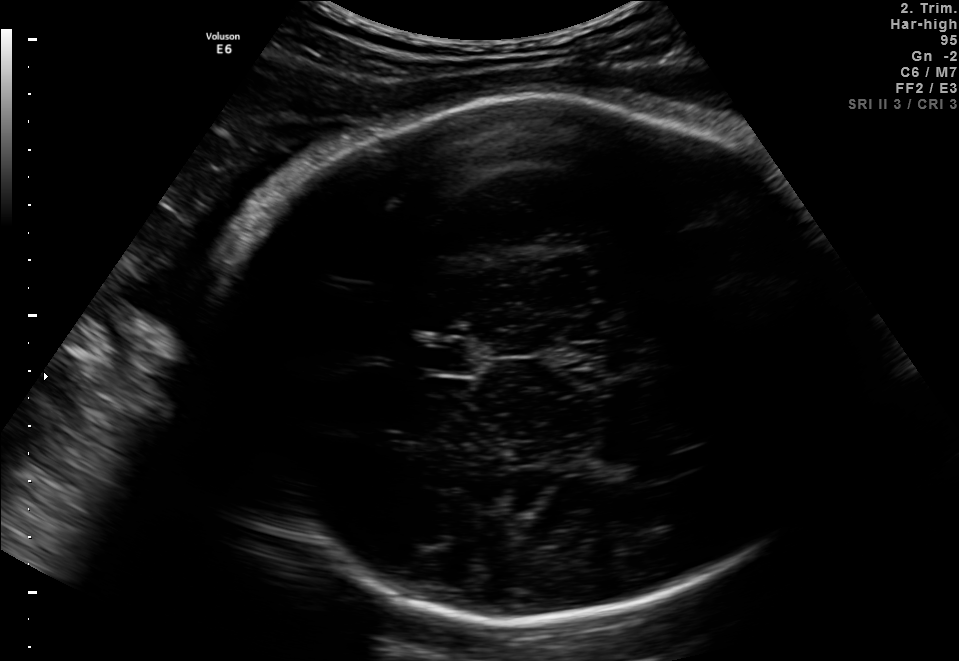
Fetal brain, trans-thalamic plane. Where is the cavum septum pellucidum?

CSP bounding box: [416,339,476,376]